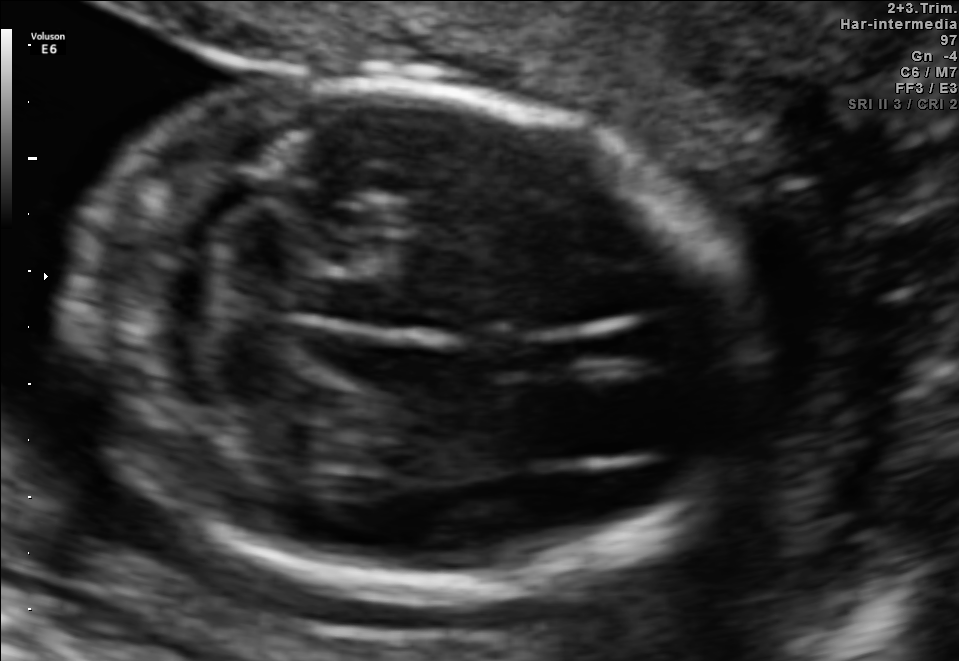
In this fetal brain, trans-cerebellum plane, give the bounding box of the cavum septum pellucidum.

[478,330,581,381]